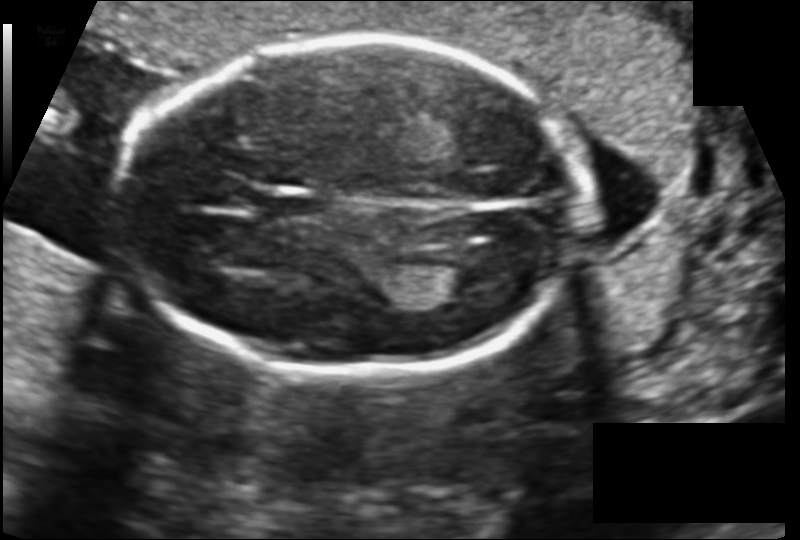
Fetal head ultrasound. Image width: 102.7 mm. Locate the lateral ventricle.

Lateral ventricle: [419,265,483,299]